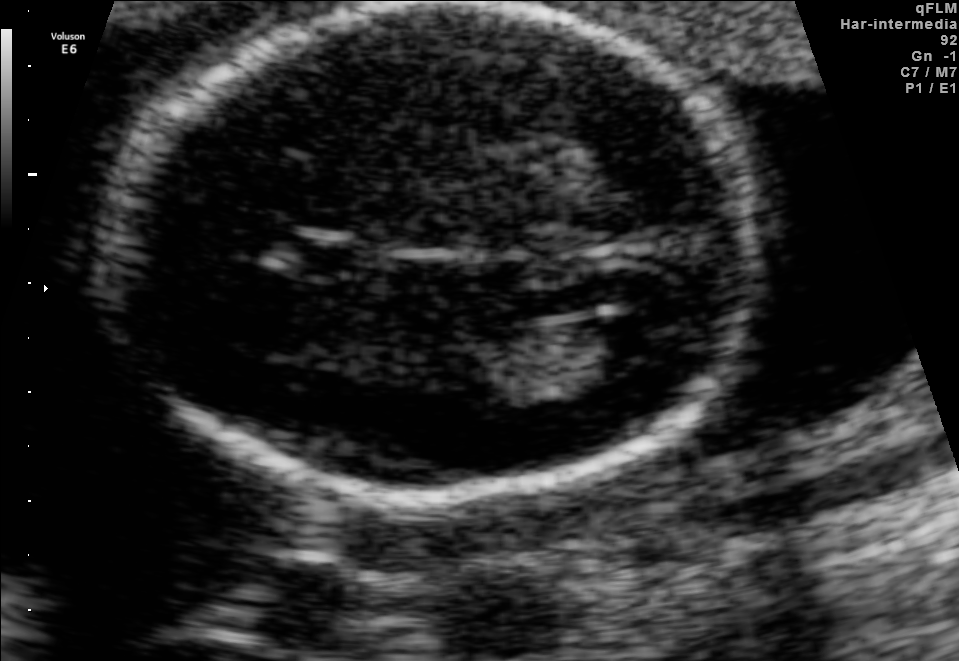
Fetal brain, trans-ventricular plane. Locate the fetal head.

Head: [92,3,771,512]